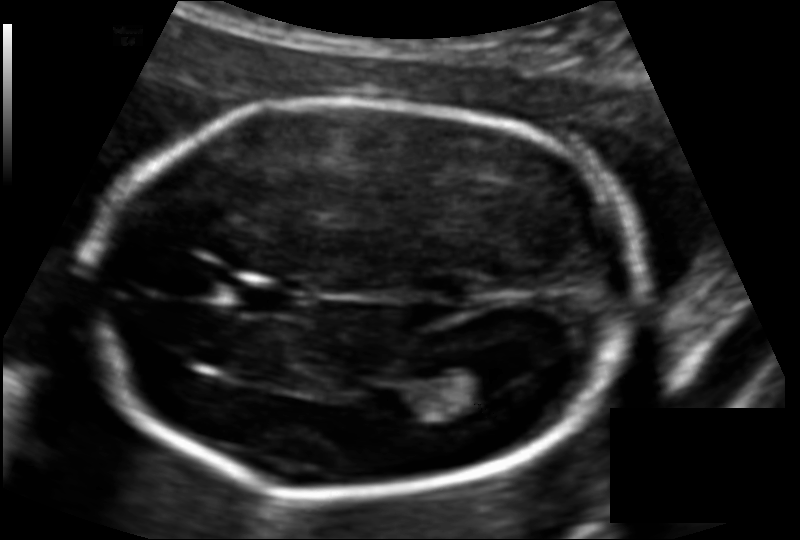
In this fetal head ultrasound, give the bounding box of the fetal head. Image width: 93.9 mm.

[88,101,630,494]